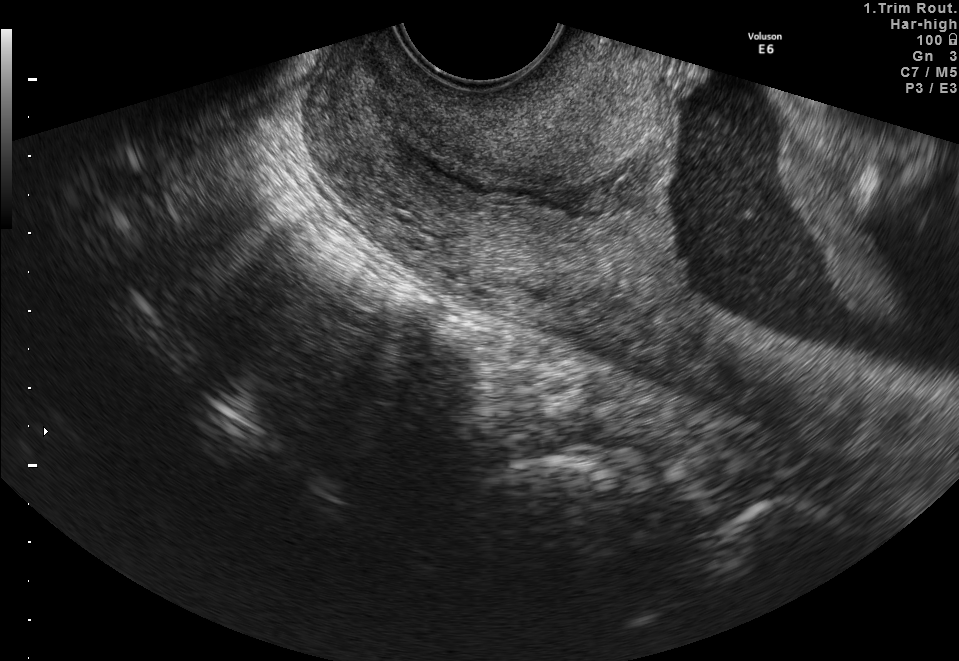
This is a 2D ultrasound frame. Does it show fetal abdomen, fetal brain, fetal femur, fetal thorax, maternal cervix, or other? If it's fetal brain and one of the three standard brain planes (trans-thalamic, trans-cerebellum, trans-ventricular), name which.

Maternal cervix